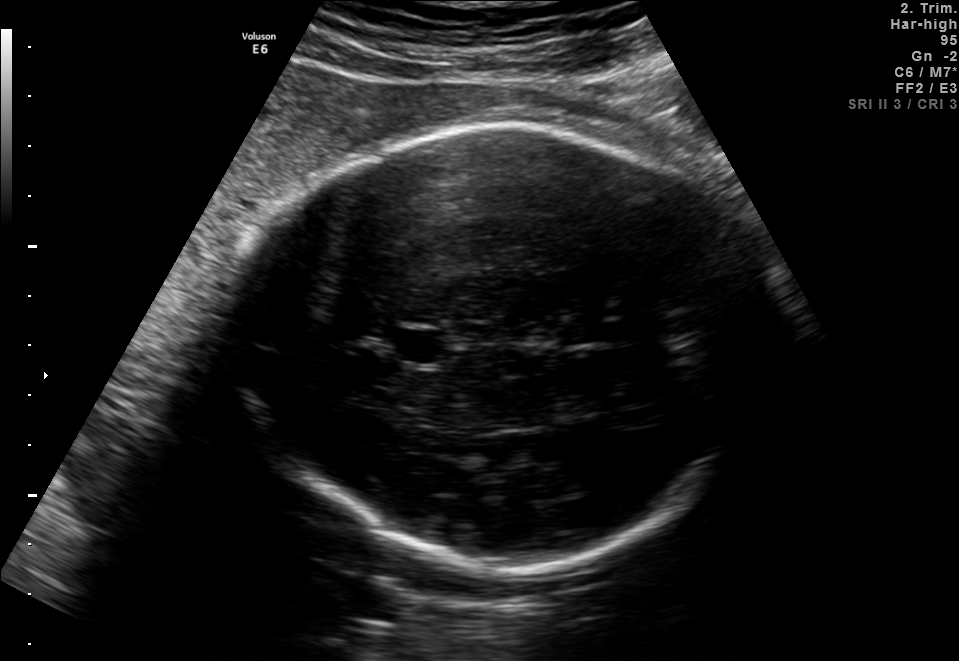
Fetal brain, trans-thalamic plane. Locate the fetal head.

Head: [227,127,760,564]